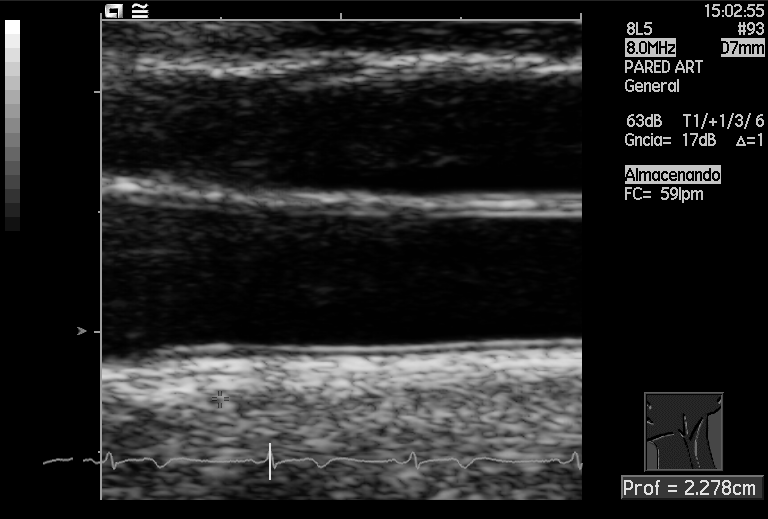
Identify the standard plane in this ultrasound image: fetal abdomen, fetal brain, fetal femur, fetal thorax, maternal cervix, or other. If it's fetal brain and one of the three standard brain planes (trans-thalamic, trans-cerebellum, trans-ventricular), name which.

Other